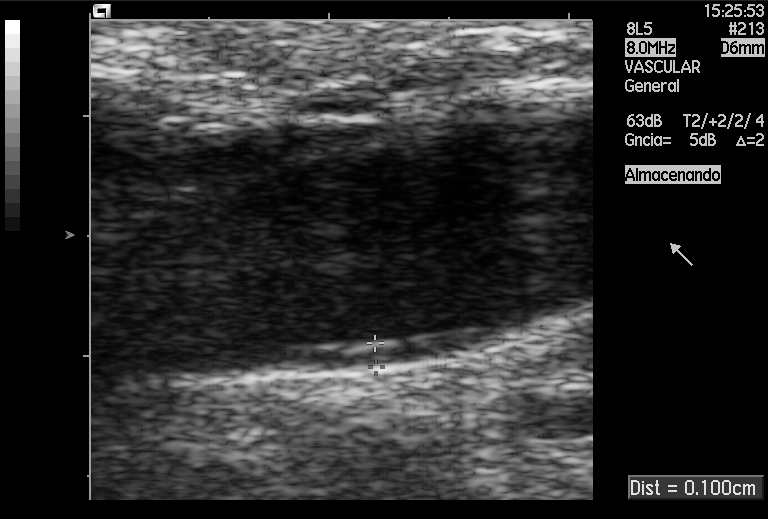
Which standard ultrasound plane is shown: fetal abdomen, fetal brain, fetal femur, fetal thorax, maternal cervix, or other? If it's fetal brain and one of the three standard brain planes (trans-thalamic, trans-cerebellum, trans-ventricular), name which.

Other